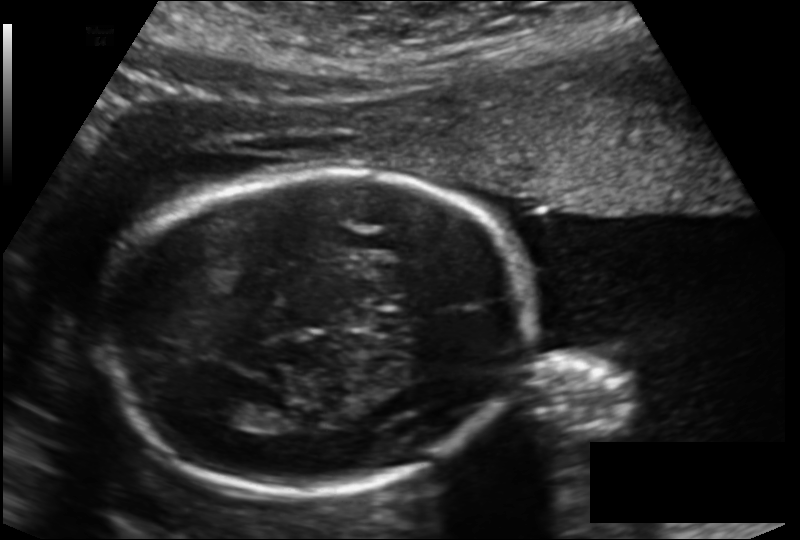
Fetal head ultrasound. Image width: 123.8 mm. Where is the fetal head?

Head bounding box: [108,172,531,494]